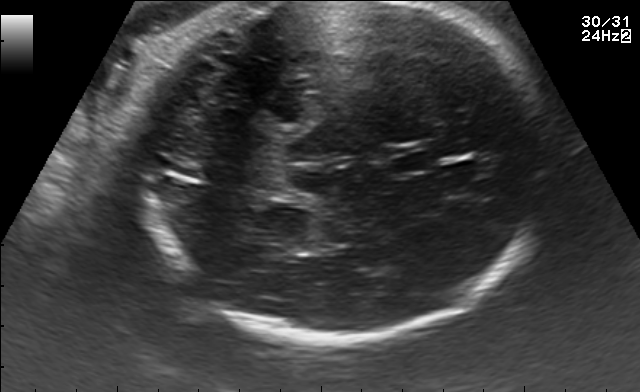
Fetal brain, trans-thalamic plane. Locate the fetal head.

Head: [131,3,557,342]